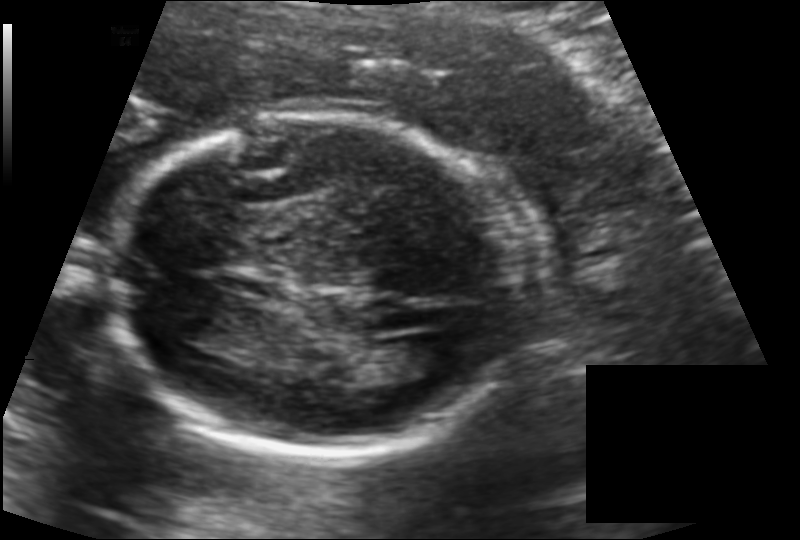
Measure the fetal head circumference shown in this ultrasound image. Image width: 113.5 mm.

Head circumference: 172.3 mm.